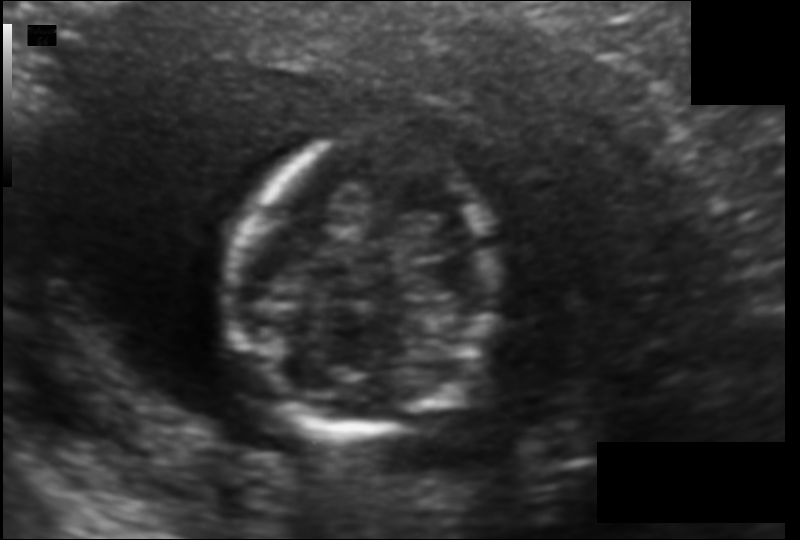
Fetal head ultrasound. Image width: 83.0 mm. Where is the fetal head?

Head bounding box: [228,138,494,435]